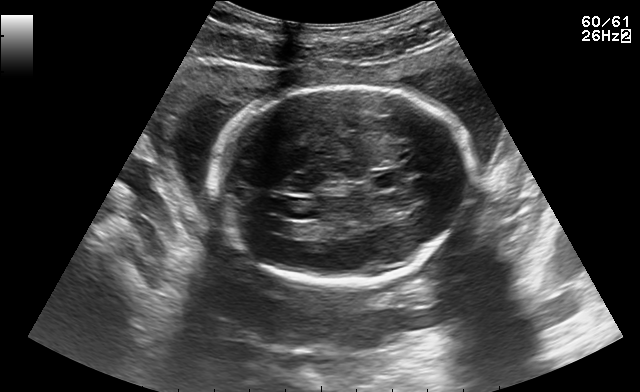
Fetal brain, trans-ventricular plane. Locate the fetal head and, if visible, the cavum septum pellucidum (CSP) and lateral ventricle (LV). Give bounding boxes as [x1,y1,x2,y2].

Head: [205,84,472,286]
CSP: [373,172,397,190]
Lateral ventricle: [263,217,290,234]